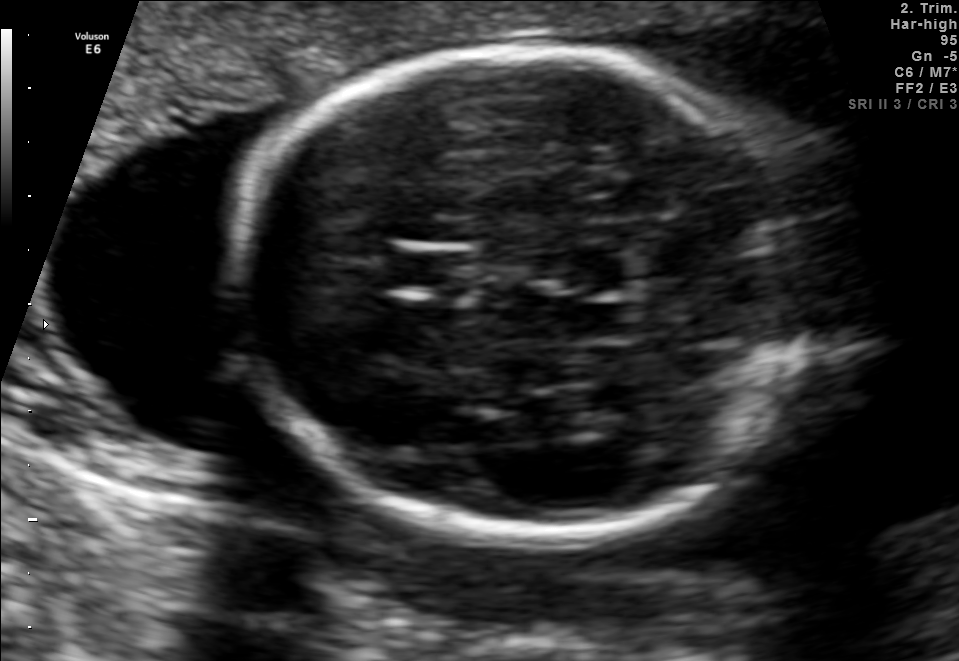
Identify the standard plane in this ultrasound image: fetal abdomen, fetal brain, fetal femur, fetal thorax, maternal cervix, or other. If it's fetal brain and one of the three standard brain planes (trans-thalamic, trans-cerebellum, trans-ventricular), name which.

Fetal brain (trans-thalamic plane)